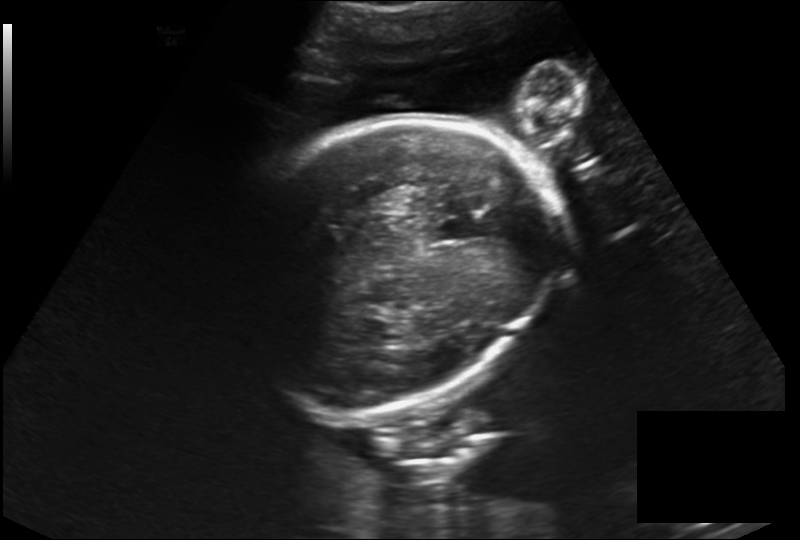
Estimate the fetal head circumference from this 2D ultrasound. Image width: 184.3 mm.

Head circumference: 225.2 mm.